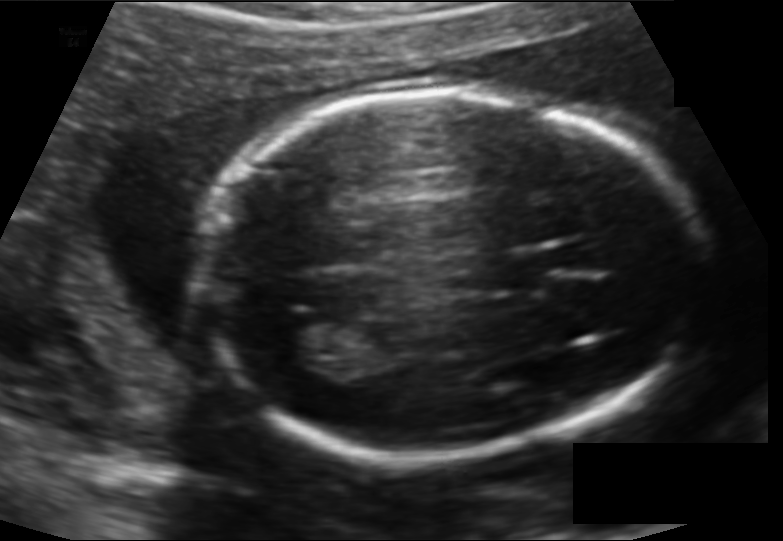
Fetal head ultrasound. Image width: 100.2 mm. Where is the fetal head?

Head bounding box: [191,92,698,455]